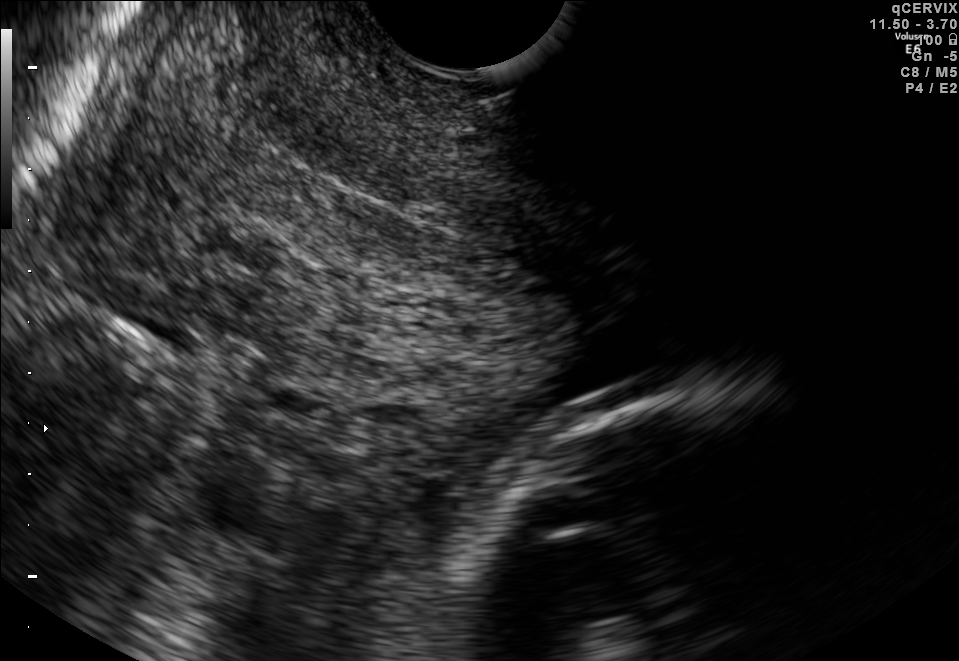
Which standard ultrasound plane is shown: fetal abdomen, fetal brain, fetal femur, fetal thorax, maternal cervix, or other? If it's fetal brain and one of the three standard brain planes (trans-thalamic, trans-cerebellum, trans-ventricular), name which.

Maternal cervix